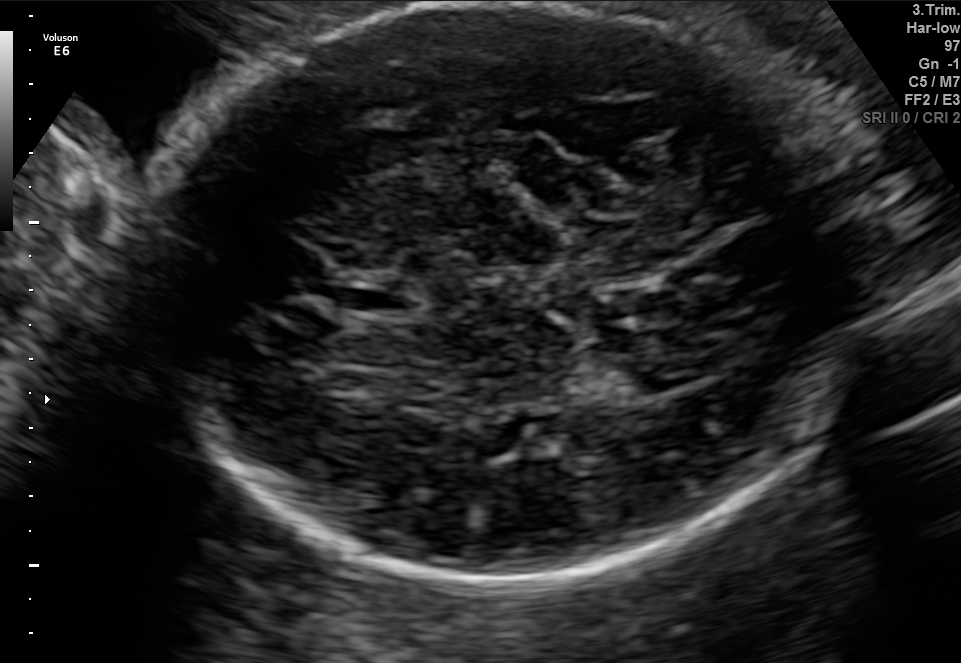
Fetal brain, trans-thalamic plane. Locate the fetal head and, if visible, the cavum septum pellucidum (CSP) and lateral ventricle (LV). Give bounding boxes as [x1,y1,x2,y2].

Head: [130,6,875,583]
CSP: [337,282,419,312]
Lateral ventricle: [618,339,715,405]